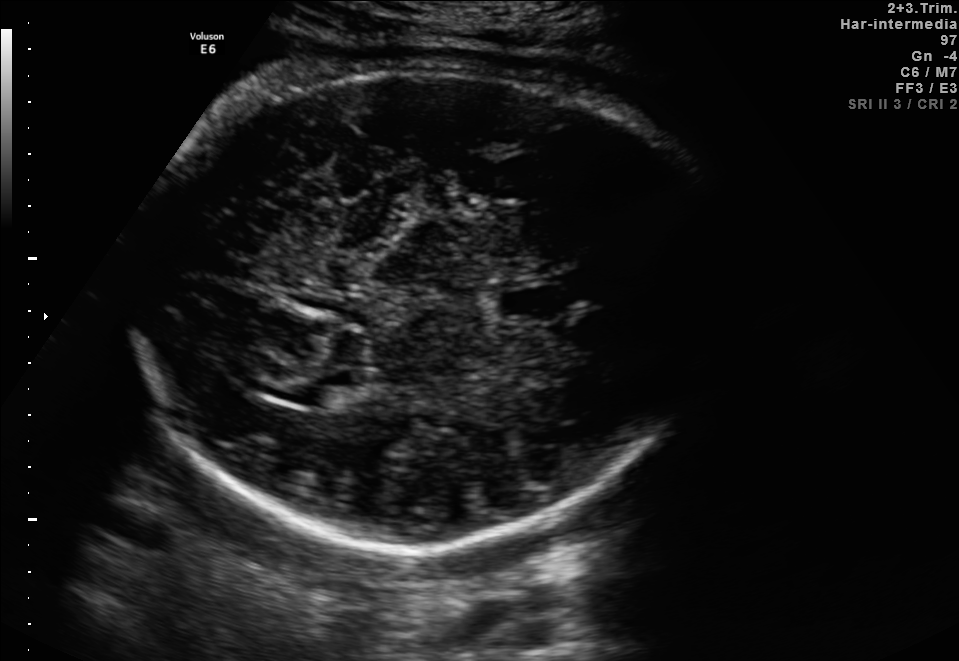
Classify this ultrasound image as one of these — fetal abdomen, fetal brain, fetal femur, fetal thorax, maternal cervix, or other. If it's fetal brain and one of the three standard brain planes (trans-thalamic, trans-cerebellum, trans-ventricular), name which.

Fetal brain (trans-thalamic plane)